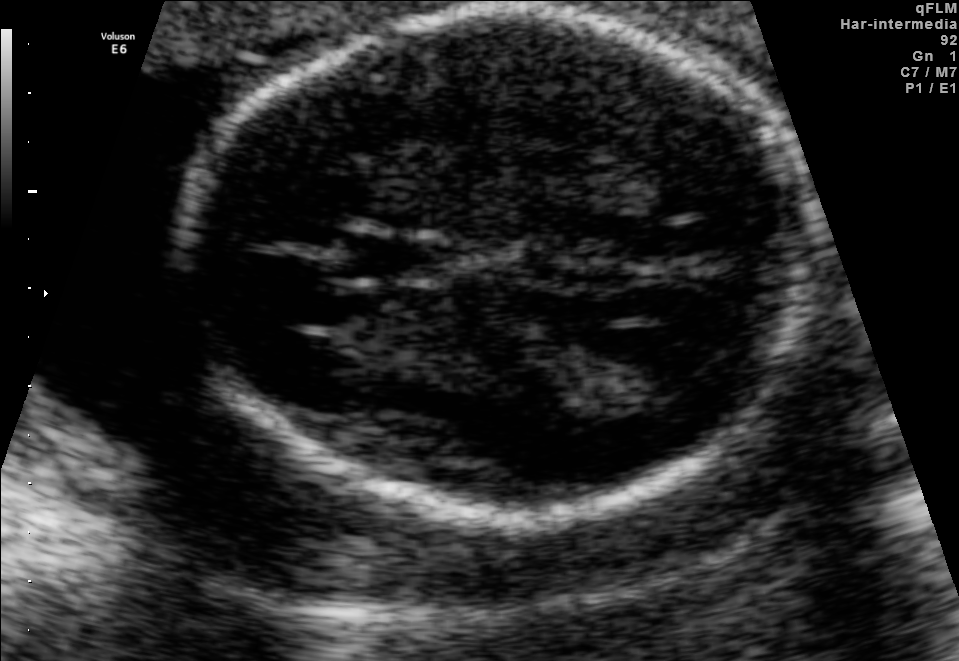
In this fetal brain, trans-thalamic plane, give bounding boxes for the head outline, cavum septum pellucidum (CSP), and lateral ventricle (LV), where visible.

Head: [184,9,815,506]
CSP: [344,235,437,280]
Lateral ventricle: [572,312,724,424]